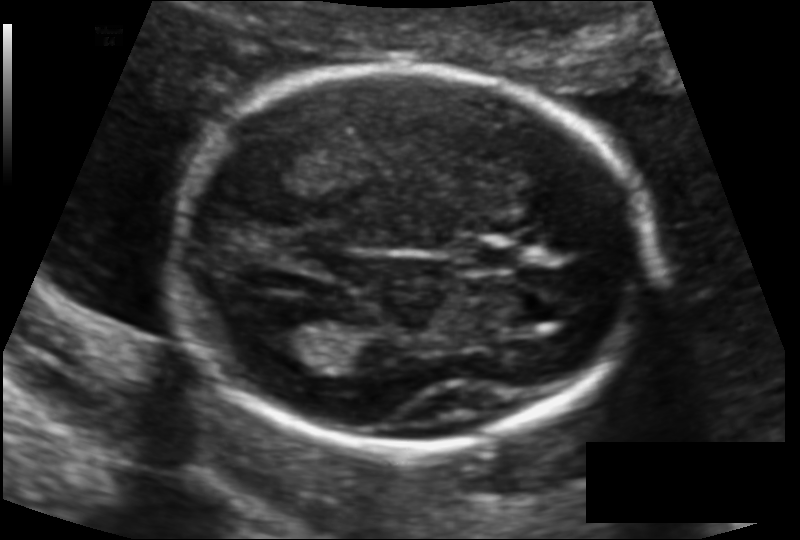
Estimate the fetal head circumference from this 2D ultrasound.

Head circumference: 162.2 mm (image width 93.3 mm).